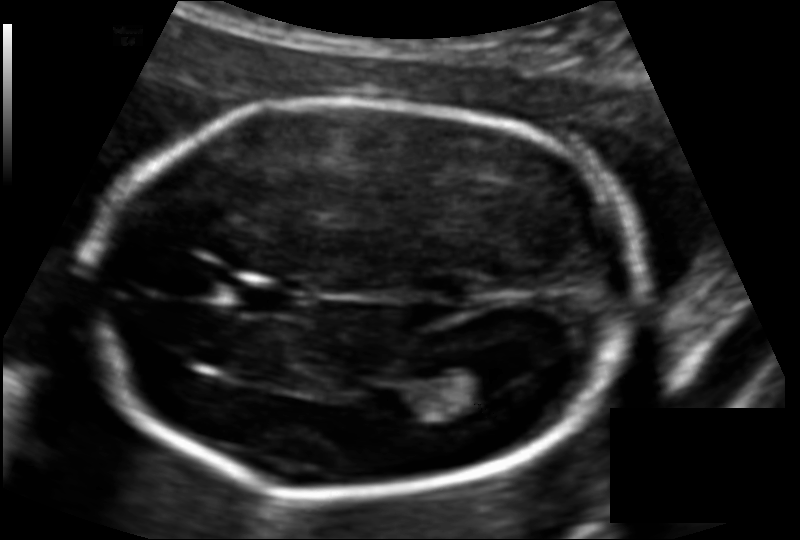
Fetal head ultrasound. Image width: 93.9 mm. Locate the fetal head and, if visible, the cavum septum pellucidum (CSP) and lateral ventricle (LV). Give bounding boxes as [x1,y1,x2,y2].

Head: [88,101,630,494]
CSP: [232,277,312,322]
Lateral ventricle: [423,347,516,417]